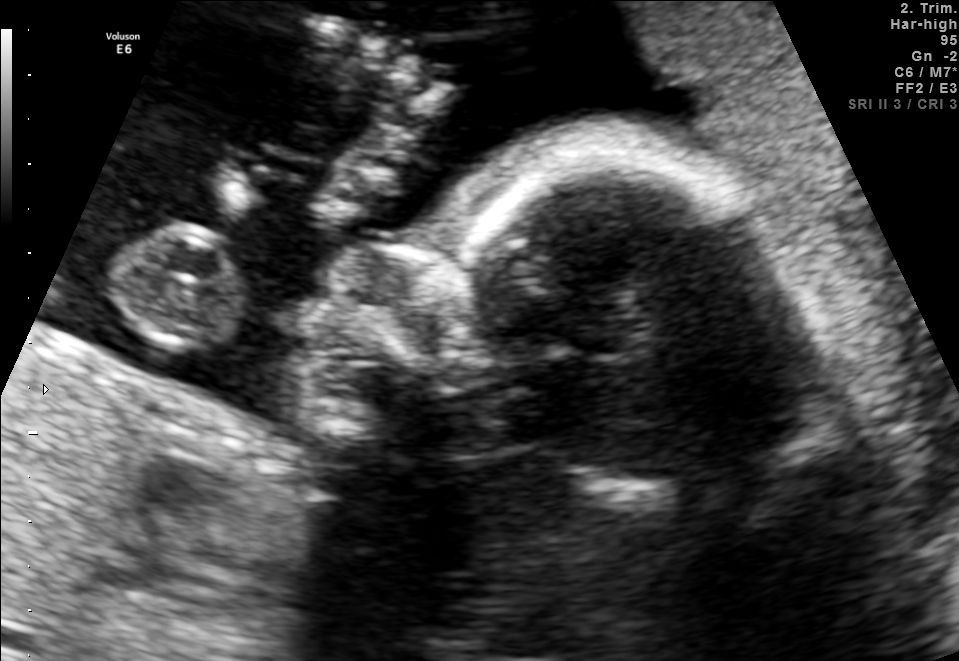
Classify this ultrasound image as one of these — fetal abdomen, fetal brain, fetal femur, fetal thorax, maternal cervix, or other. If it's fetal brain and one of the three standard brain planes (trans-thalamic, trans-cerebellum, trans-ventricular), name which.

Other